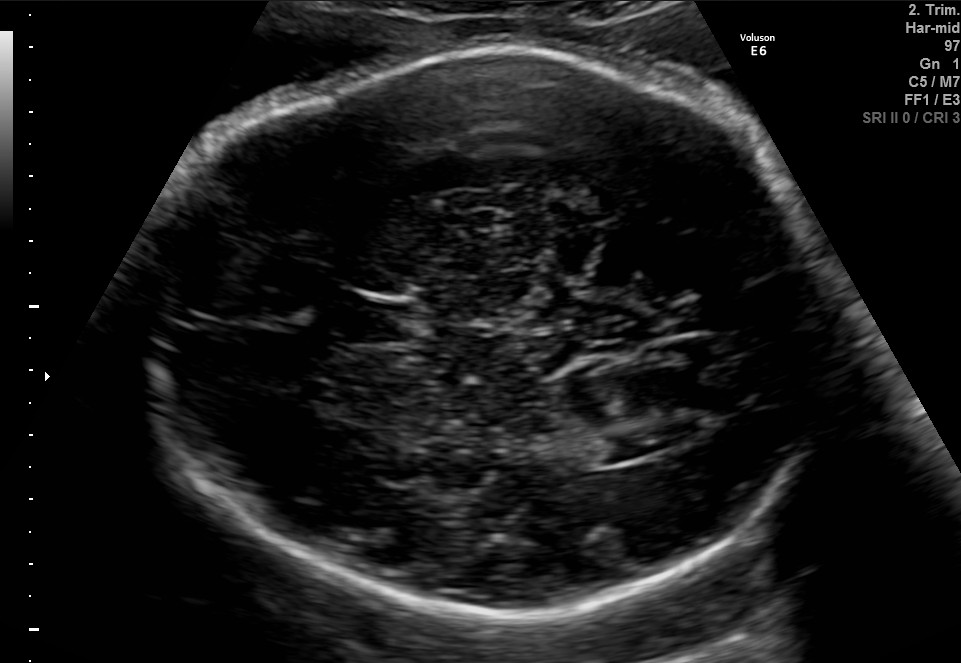
Fetal brain, trans-ventricular plane. Give [x1,y1,x2,y2] bounding boxes for each visible structure among: fetal head, CSP, LV.

Head: [138,55,845,620]
CSP: [342,301,410,343]
Lateral ventricle: [600,427,664,463]